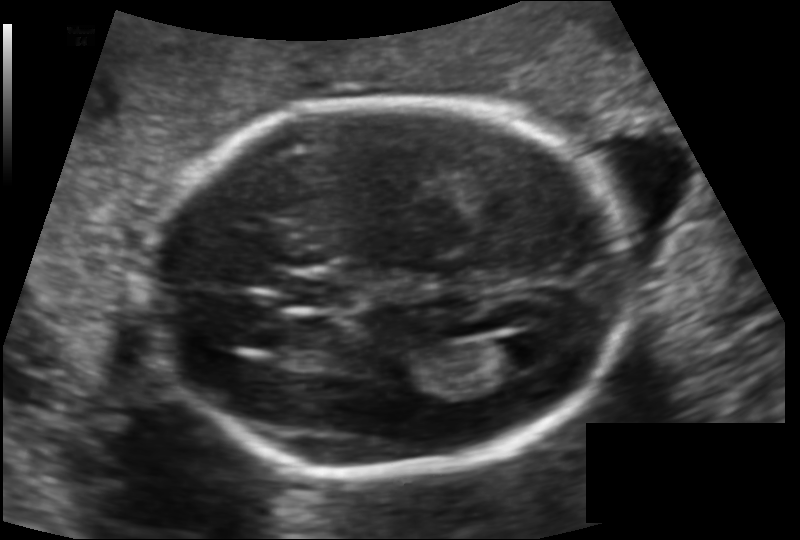
Fetal head ultrasound. Image width: 100.1 mm. Give [x1,y1,x2,y2] bounding boxes for each visible structure among: fetal head, CSP, LV.

Head: [149,101,624,476]
CSP: [282,275,359,308]
Lateral ventricle: [482,328,552,378]